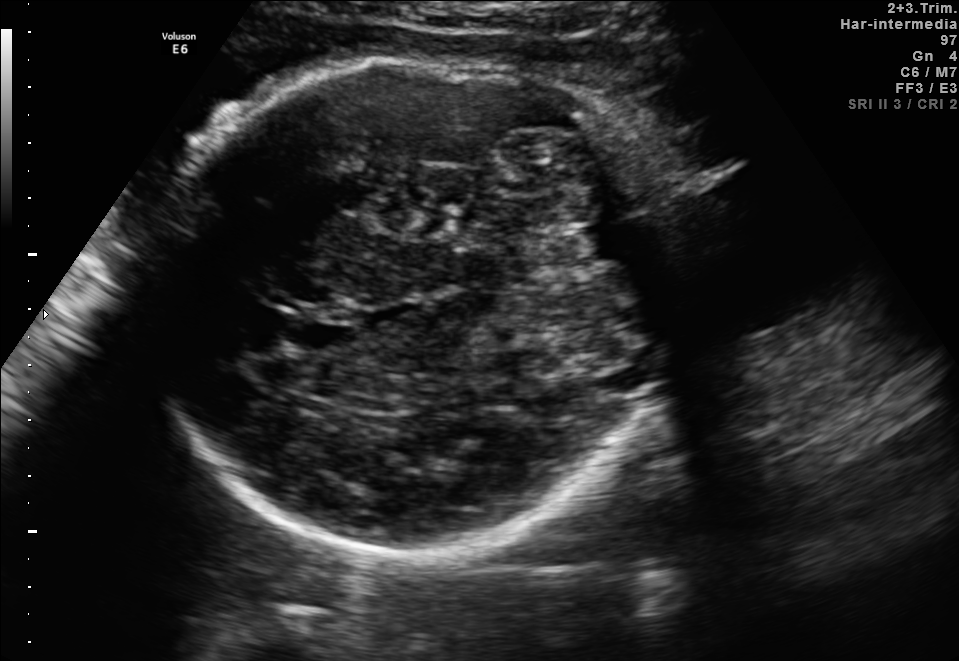
In this fetal brain, trans-thalamic plane, give the bounding box of the fetal head.

[131,61,672,558]